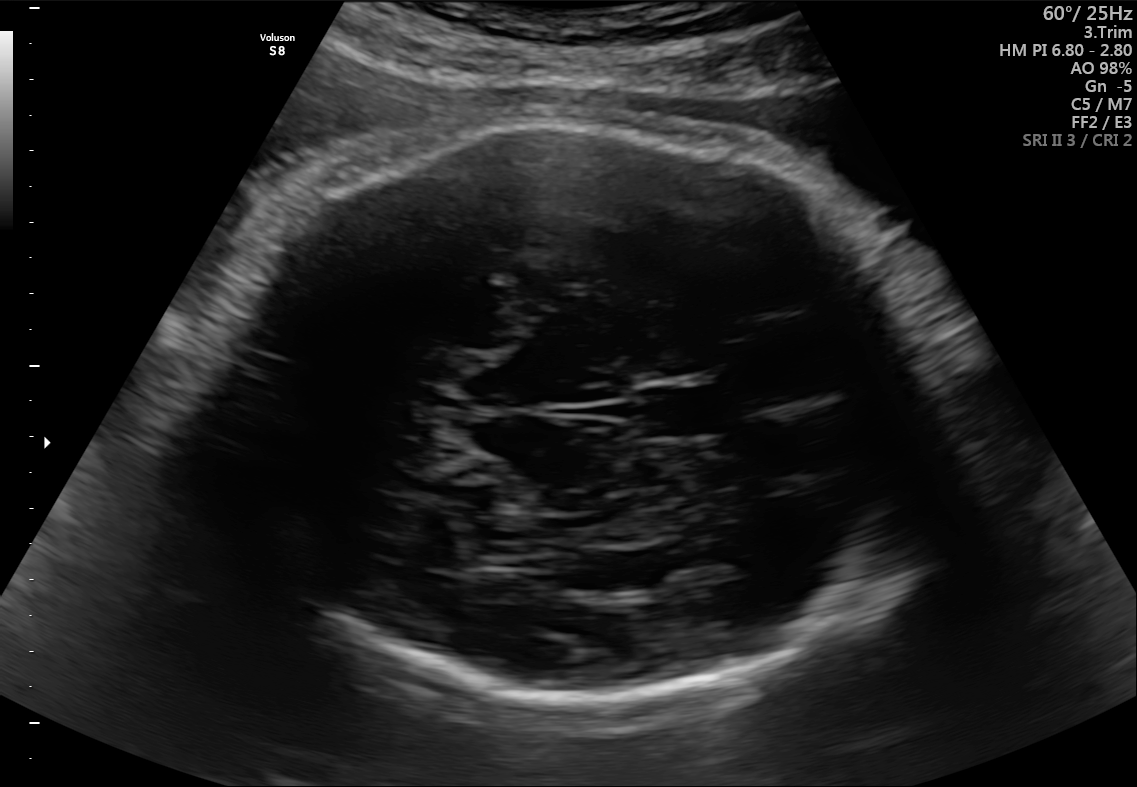
Which standard ultrasound plane is shown: fetal abdomen, fetal brain, fetal femur, fetal thorax, maternal cervix, or other? If it's fetal brain and one of the three standard brain planes (trans-thalamic, trans-cerebellum, trans-ventricular), name which.

Fetal brain (trans-thalamic plane)